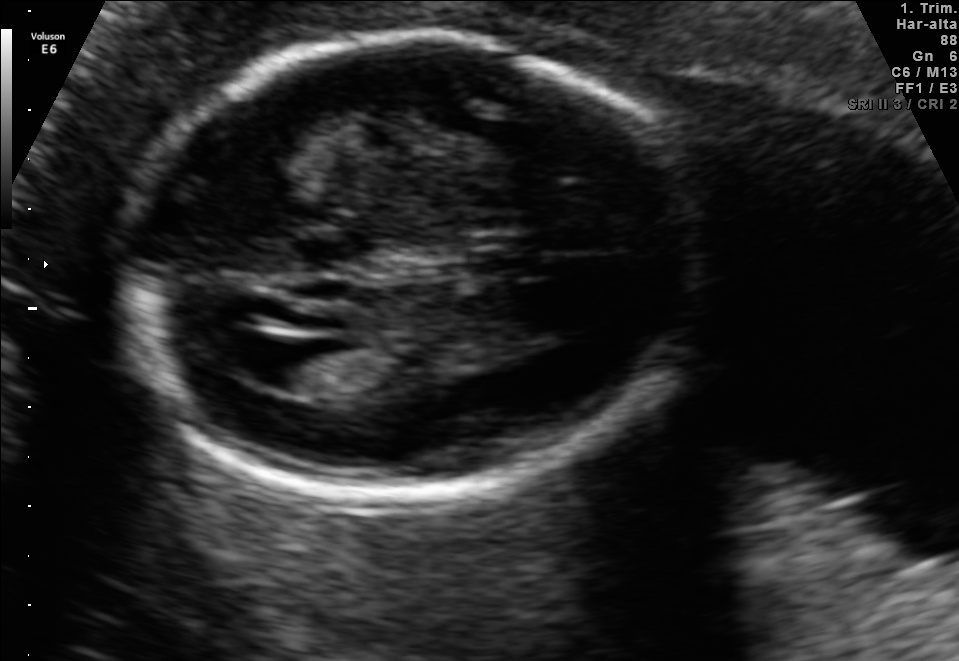
Fetal brain, trans-ventricular plane. Where is the fetal head?

Head bounding box: [104,29,725,514]